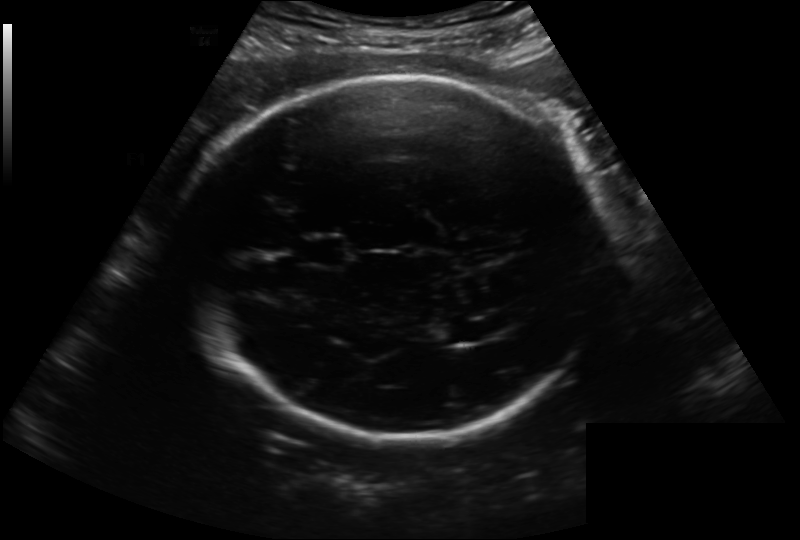
In this fetal head ultrasound, give bounding boxes for the head outline, cavum septum pellucidum (CSP), and lateral ventricle (LV), where visible. Image width: 177.3 mm.

Head: [179,74,607,436]
CSP: [303,237,346,266]
Lateral ventricle: [434,321,474,345]